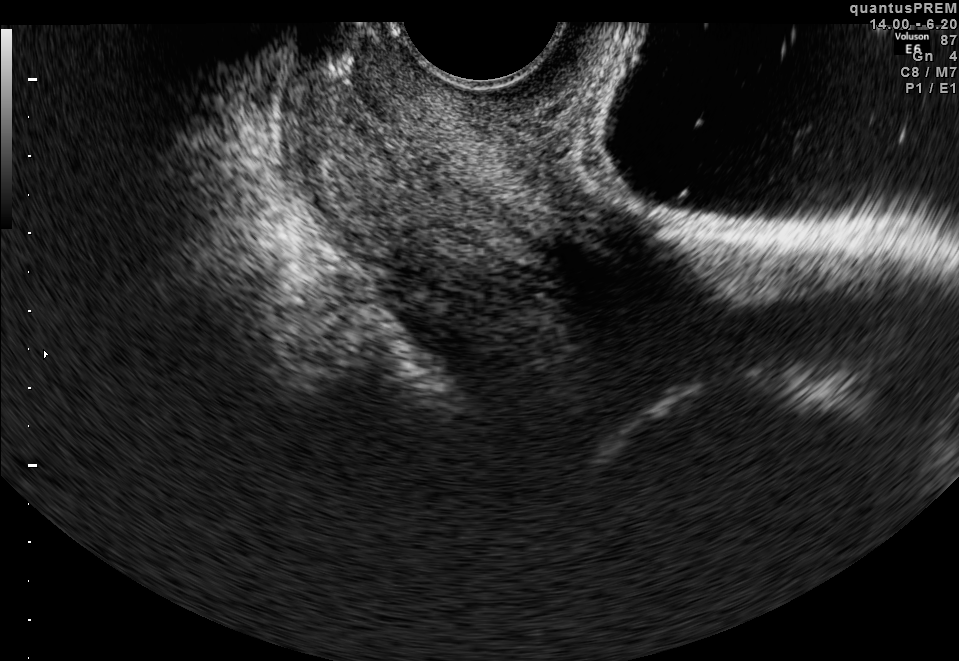
Which standard ultrasound plane is shown: fetal abdomen, fetal brain, fetal femur, fetal thorax, maternal cervix, or other? If it's fetal brain and one of the three standard brain planes (trans-thalamic, trans-cerebellum, trans-ventricular), name which.

Maternal cervix